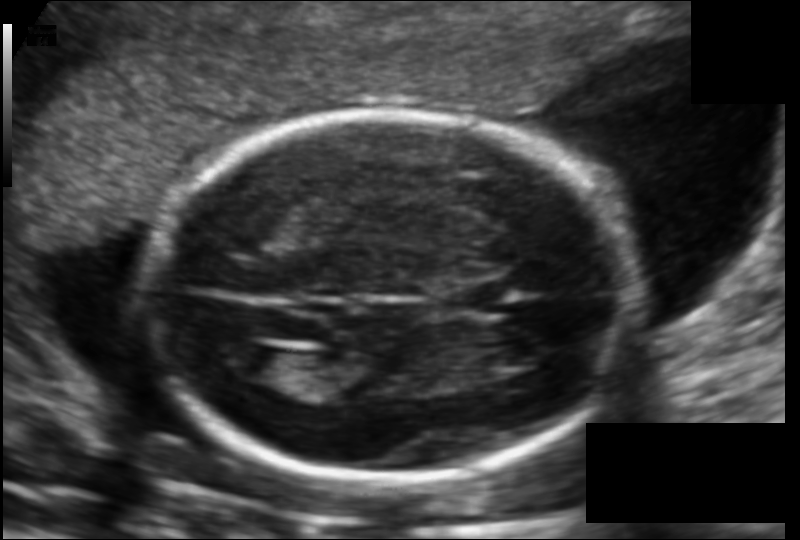
In this fetal head ultrasound, give the bounding box of the cavum septum pellucidum. Image width: 98.4 mm.

[438,278,501,321]